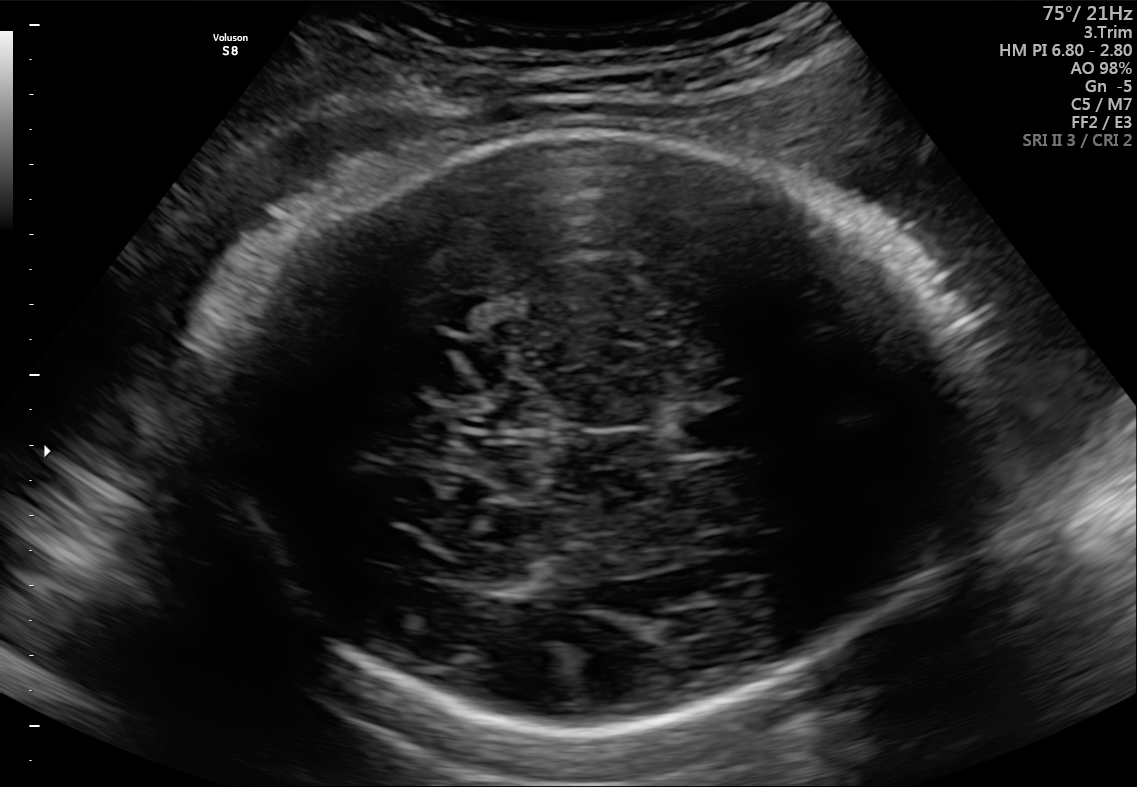
In this fetal brain, trans-thalamic plane, give the bounding box of the cavum septum pellucidum.

[671,404,752,454]